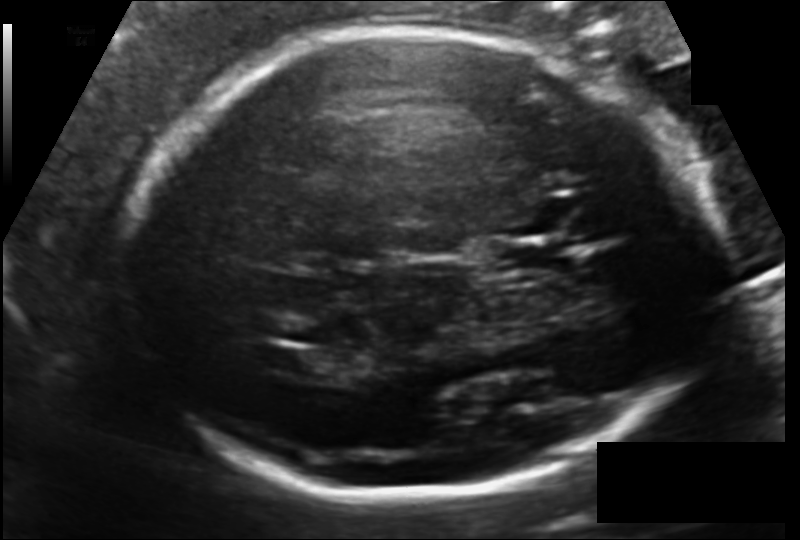
Fetal head ultrasound. Image width: 106.4 mm. Locate the lateral ventricle.

Lateral ventricle: [264,346,327,379]